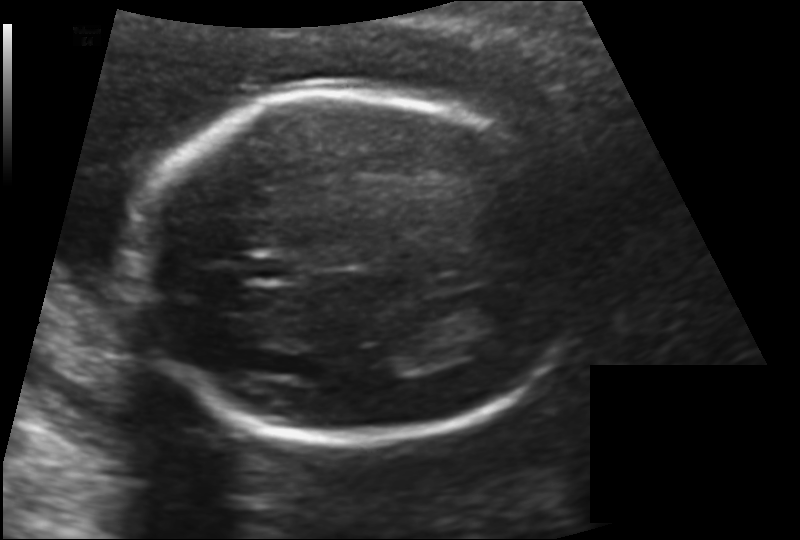
Fetal head ultrasound. Image width: 113.8 mm. Where is the fetal head?

Head bounding box: [133,92,588,440]